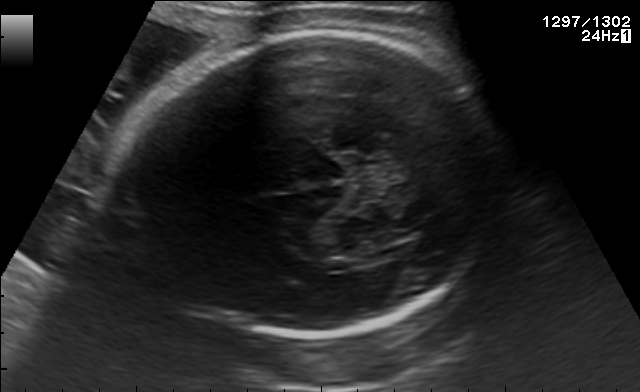
Classify this ultrasound image as one of these — fetal abdomen, fetal brain, fetal femur, fetal thorax, maternal cervix, or other. If it's fetal brain and one of the three standard brain planes (trans-thalamic, trans-cerebellum, trans-ventricular), name which.

Fetal brain (trans-thalamic plane)